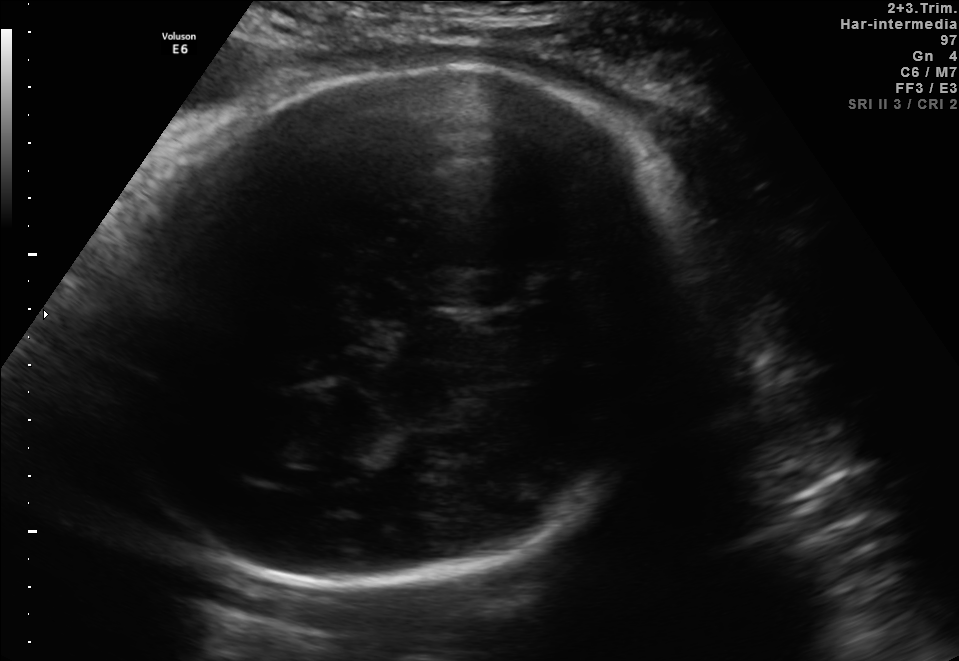
In this fetal brain, trans-thalamic plane, give the bounding box of the fetal head.

[74,70,705,583]